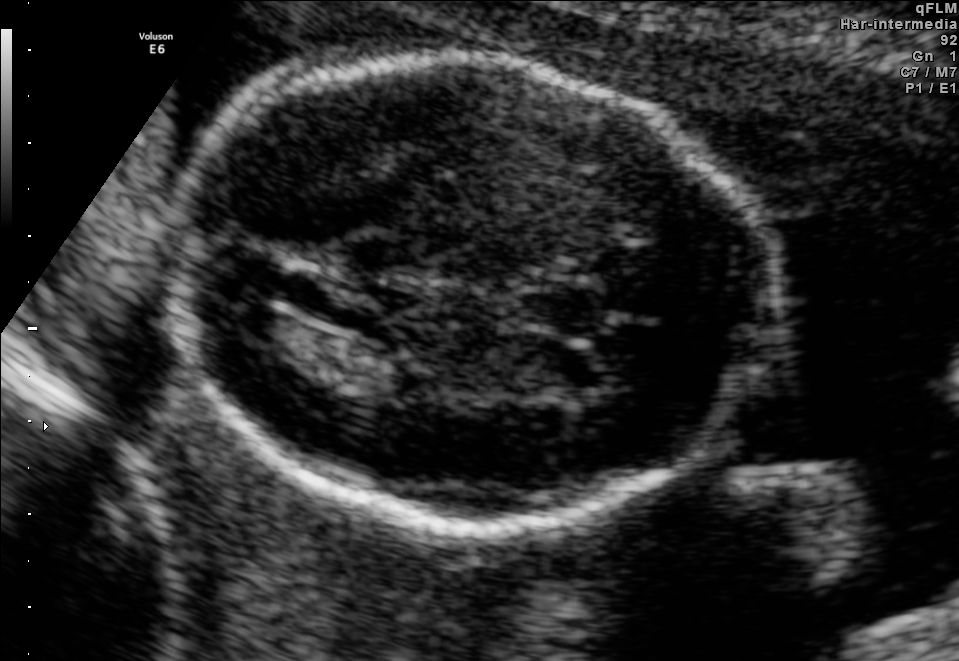
Fetal brain, trans-thalamic plane. Locate the fetal head.

Head: [177,57,766,528]